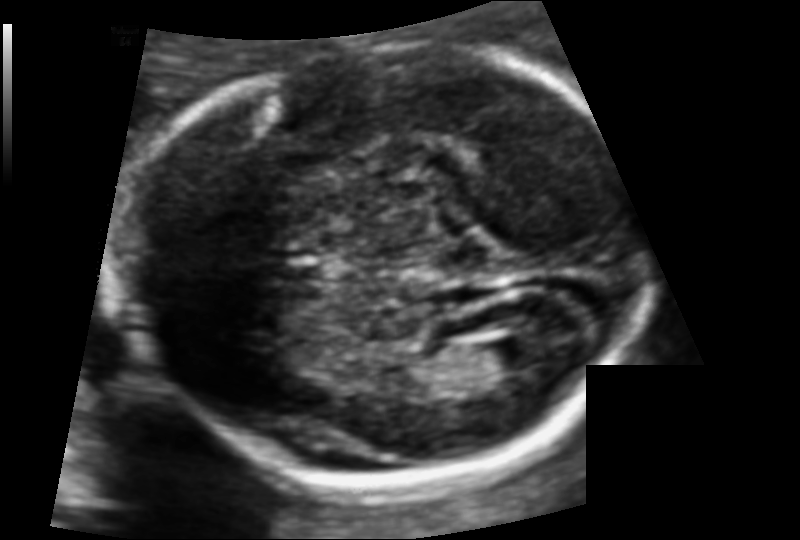
From this fetal ultrasound, estimate the head circumference (image width 84.2 mm).

Head circumference: 163.7 mm.